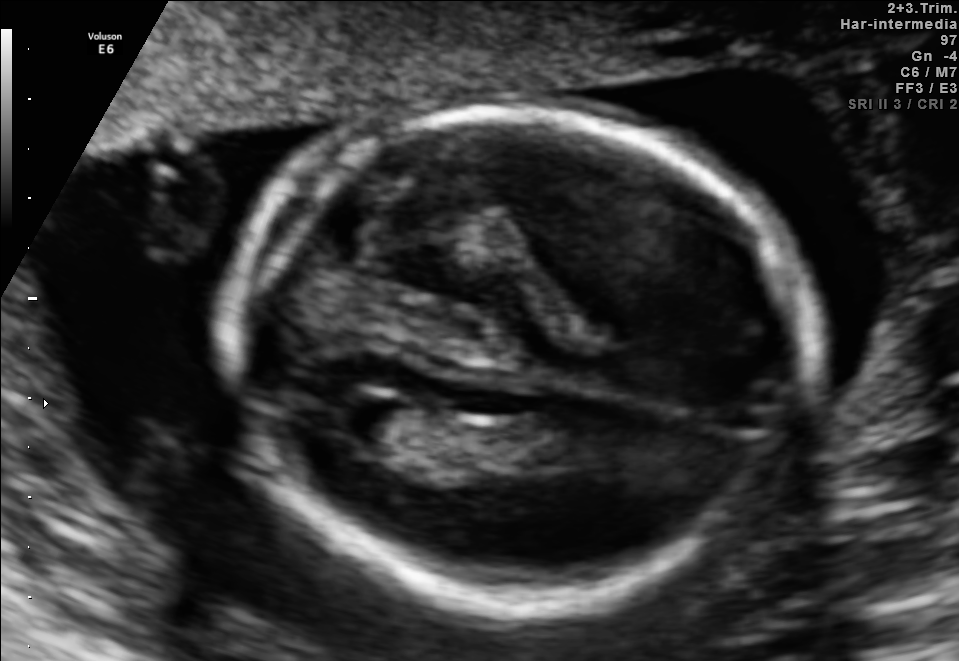
Identify the standard plane in this ultrasound image: fetal abdomen, fetal brain, fetal femur, fetal thorax, maternal cervix, or other. If it's fetal brain and one of the three standard brain planes (trans-thalamic, trans-cerebellum, trans-ventricular), name which.

Fetal brain (trans-ventricular plane)